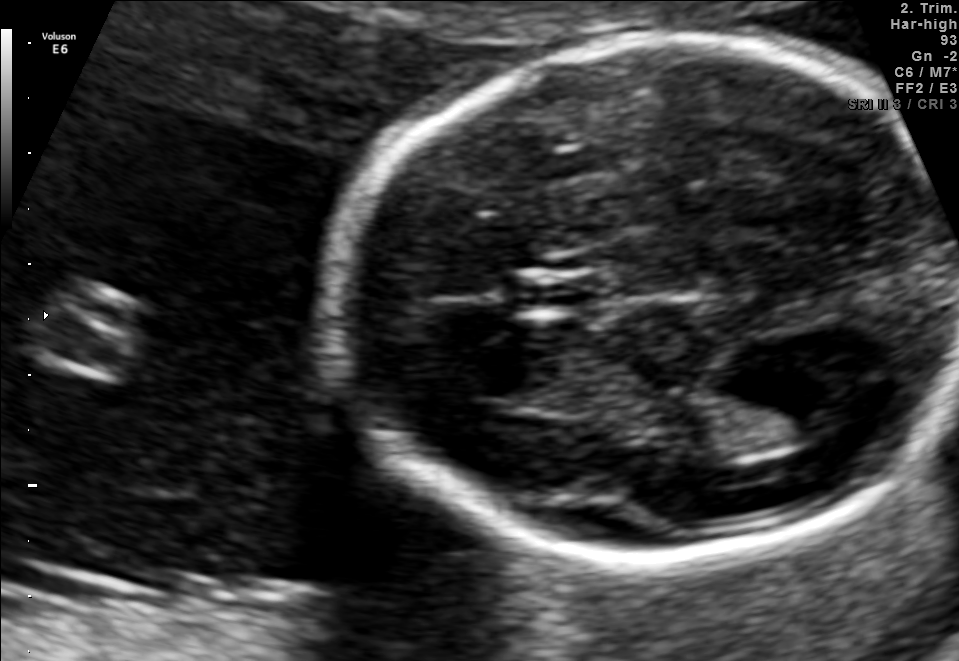
In this fetal brain, trans-thalamic plane, give the bounding box of the fetal head.

[334,34,951,557]